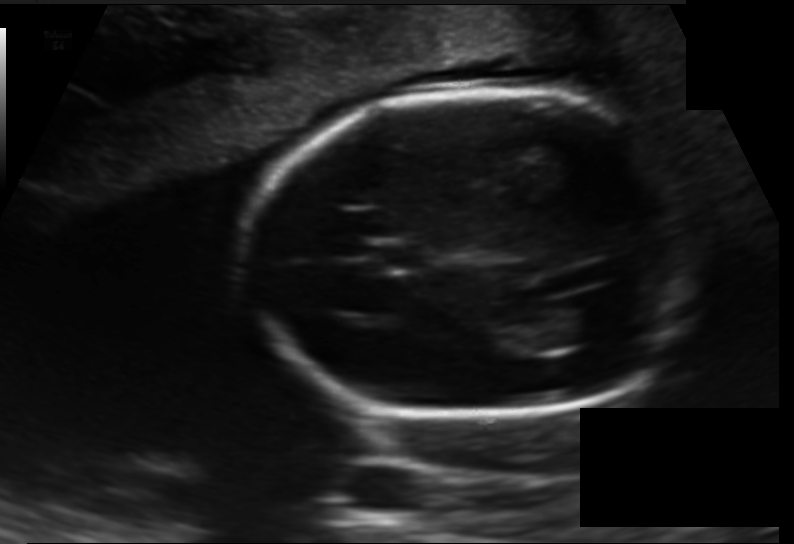
Fetal head ultrasound. Image width: 109.8 mm. Give [x1,y1,x2,y2] bounding boxes for each visible structure among: fetal head, CSP, LV.

Head: [243,90,702,416]
CSP: [371,245,426,269]
Lateral ventricle: [532,300,608,353]